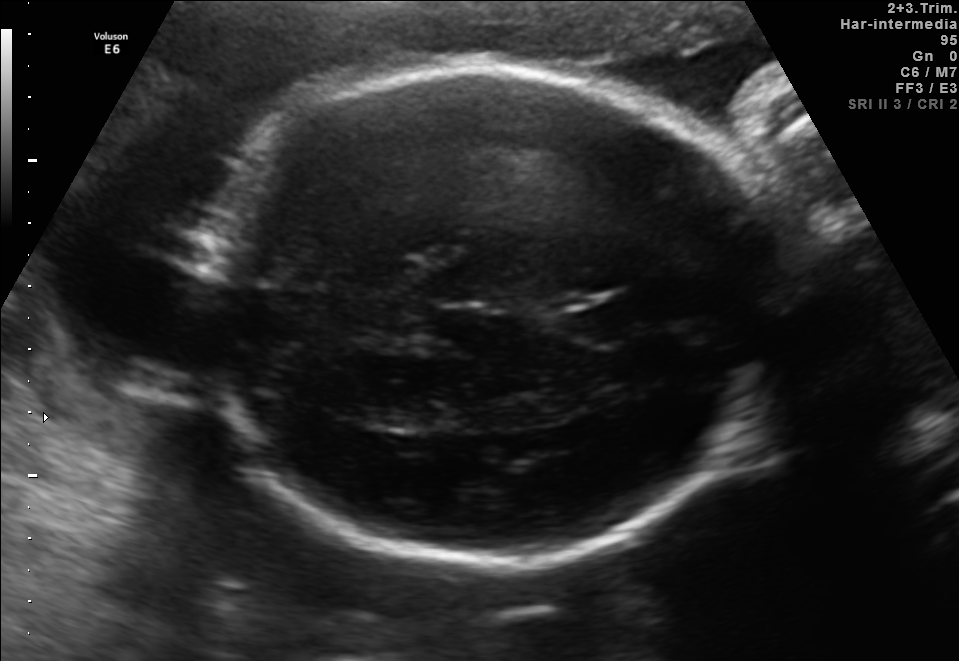
Fetal brain, trans-thalamic plane. Locate the fetal head.

Head: [191,68,786,561]